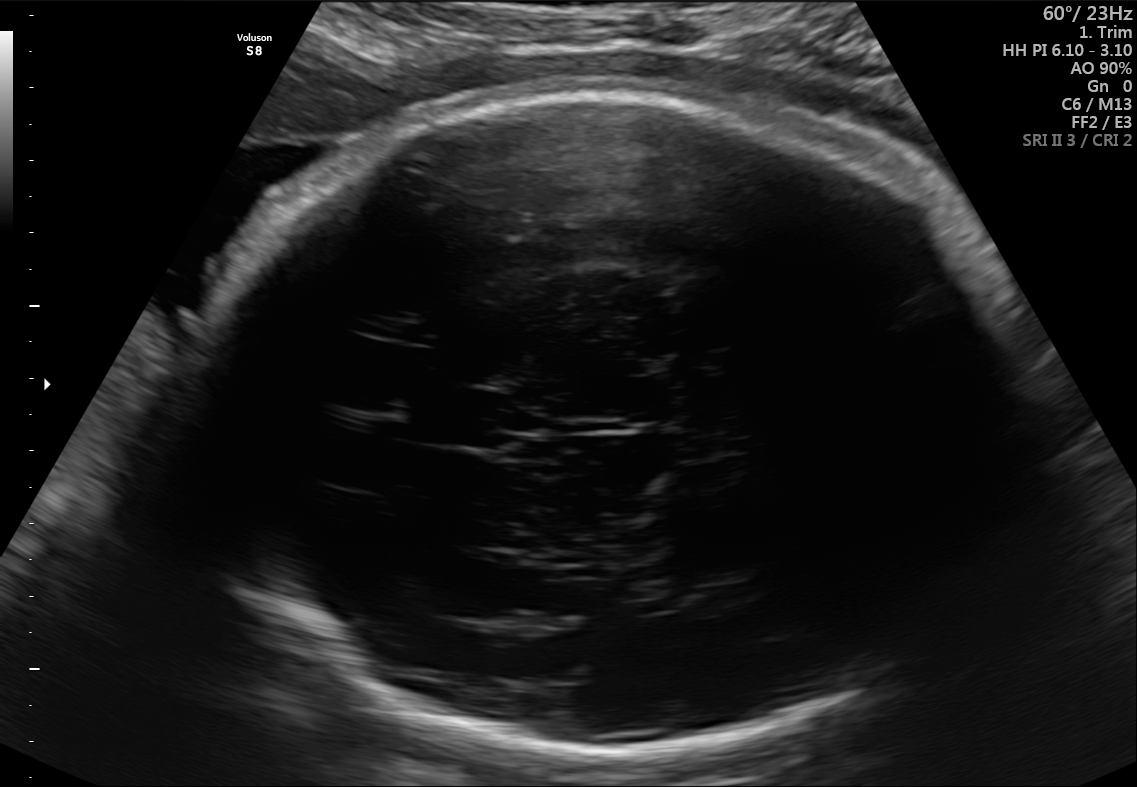
Fetal brain, trans-thalamic plane. Locate the cavum septum pellucidum.

CSP: [418,381,531,452]